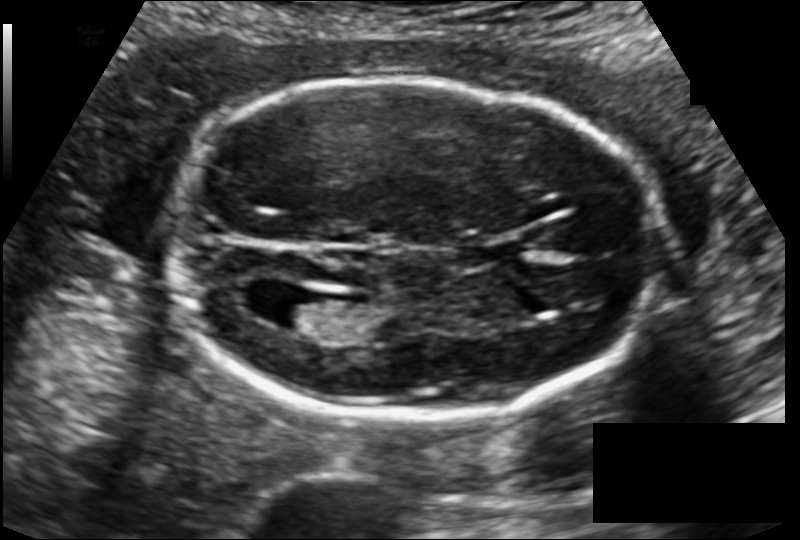
Fetal head ultrasound. Image width: 103.4 mm. Locate the fetal head.

Head: [163,78,657,419]